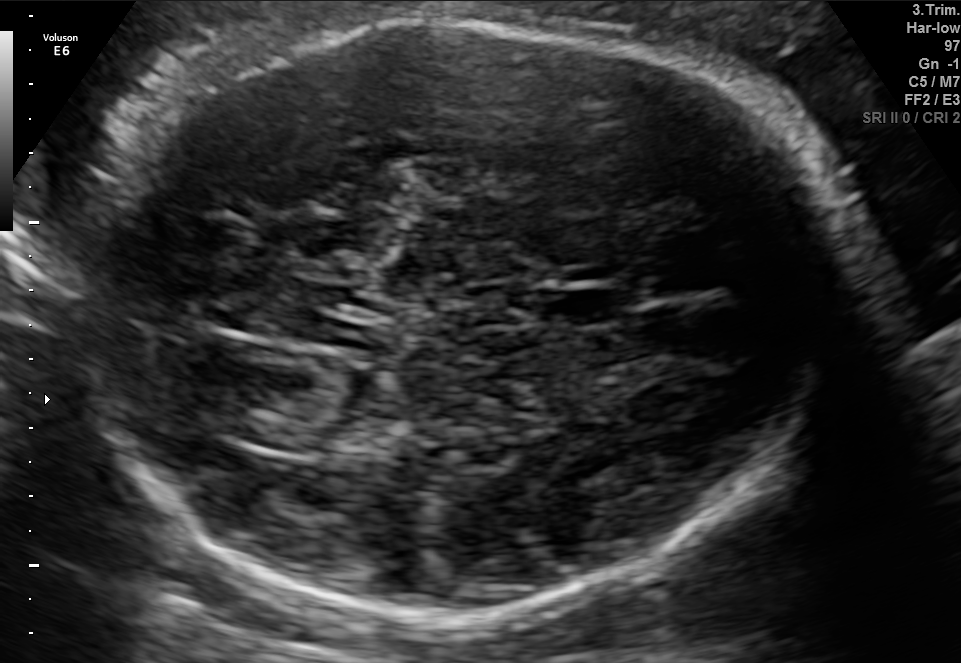
Fetal brain, trans-thalamic plane. Give [x1,y1,x2,y2] bounding boxes for each visible structure among: fetal head, CSP, LV.

Head: [82,16,835,619]
CSP: [537,287,624,326]
Lateral ventricle: [232,405,322,456]